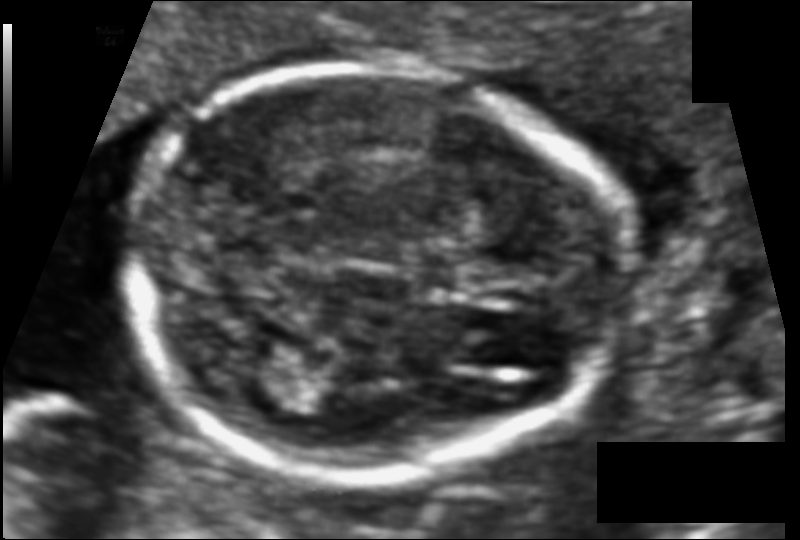
Fetal head ultrasound. Image width: 65.0 mm. Locate the fetal head.

Head: [123,65,621,477]